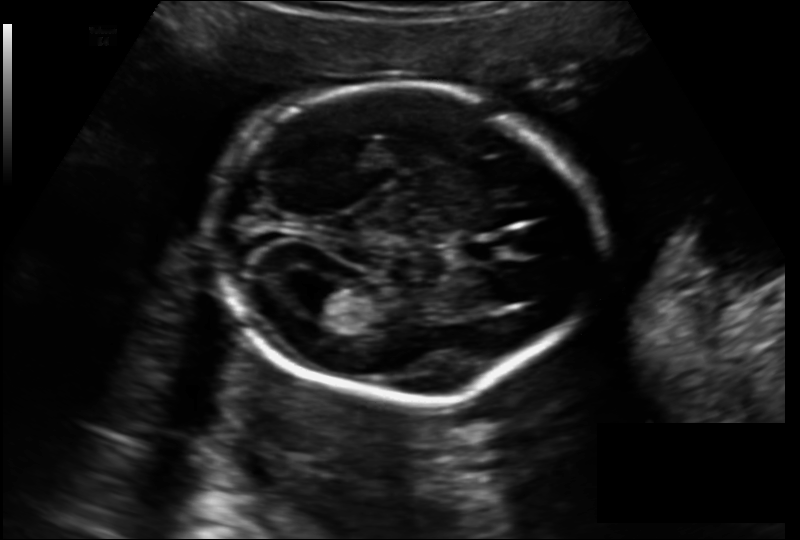
What is the fetal head circumference? Image width is 125.9 mm.

180.6 mm